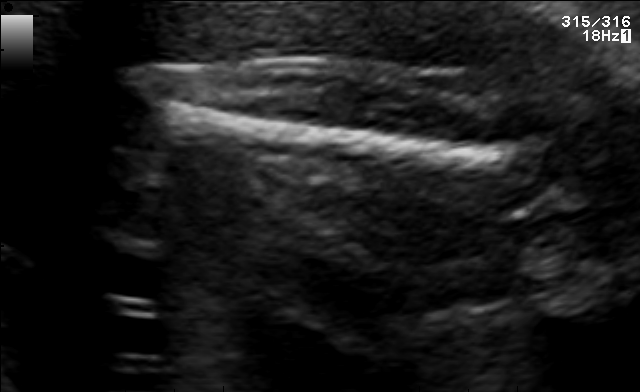
Classify this ultrasound image as one of these — fetal abdomen, fetal brain, fetal femur, fetal thorax, maternal cervix, or other. If it's fetal brain and one of the three standard brain planes (trans-thalamic, trans-cerebellum, trans-ventricular), name which.

Fetal femur